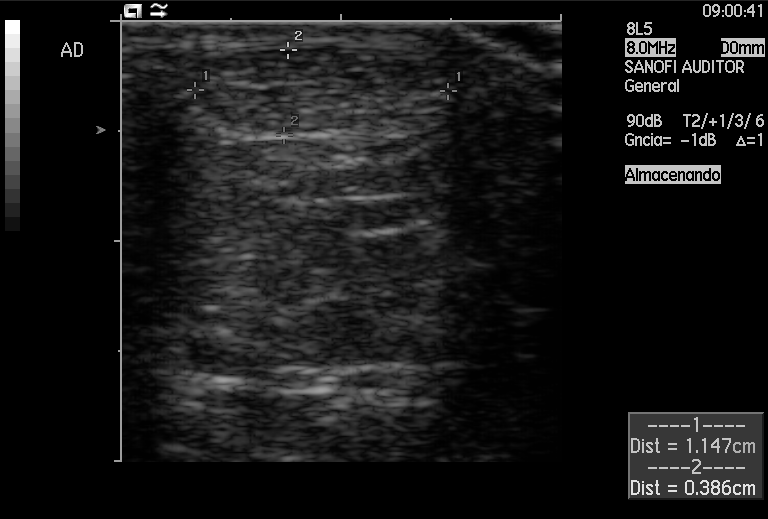
Which standard ultrasound plane is shown: fetal abdomen, fetal brain, fetal femur, fetal thorax, maternal cervix, or other? If it's fetal brain and one of the three standard brain planes (trans-thalamic, trans-cerebellum, trans-ventricular), name which.

Other